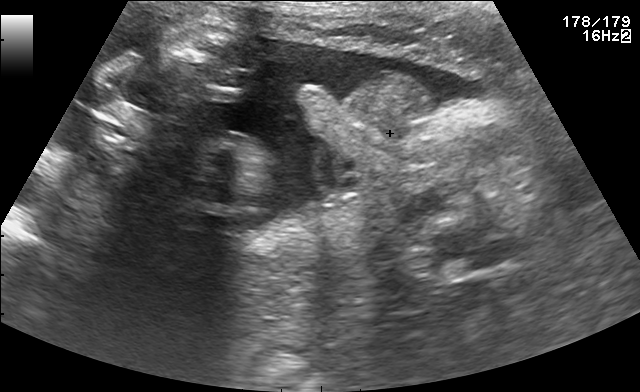
Identify the standard plane in this ultrasound image: fetal abdomen, fetal brain, fetal femur, fetal thorax, maternal cervix, or other. If it's fetal brain and one of the three standard brain planes (trans-thalamic, trans-cerebellum, trans-ventricular), name which.

Other